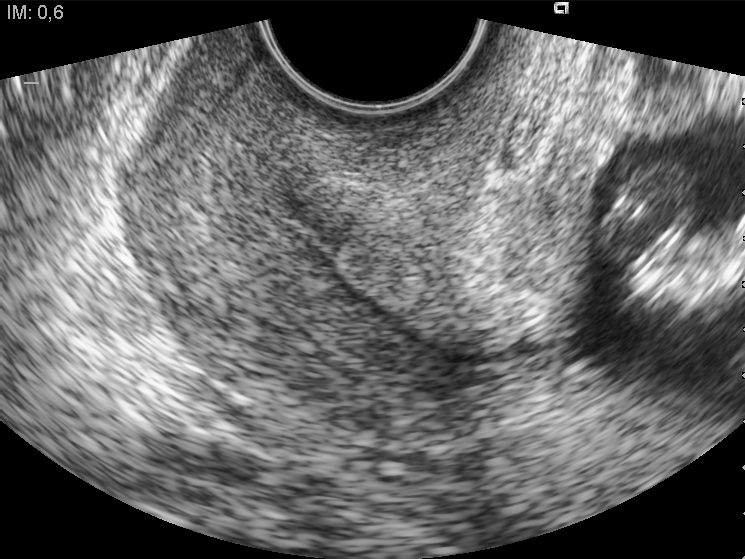
Identify the standard plane in this ultrasound image: fetal abdomen, fetal brain, fetal femur, fetal thorax, maternal cervix, or other. If it's fetal brain and one of the three standard brain planes (trans-thalamic, trans-cerebellum, trans-ventricular), name which.

Maternal cervix